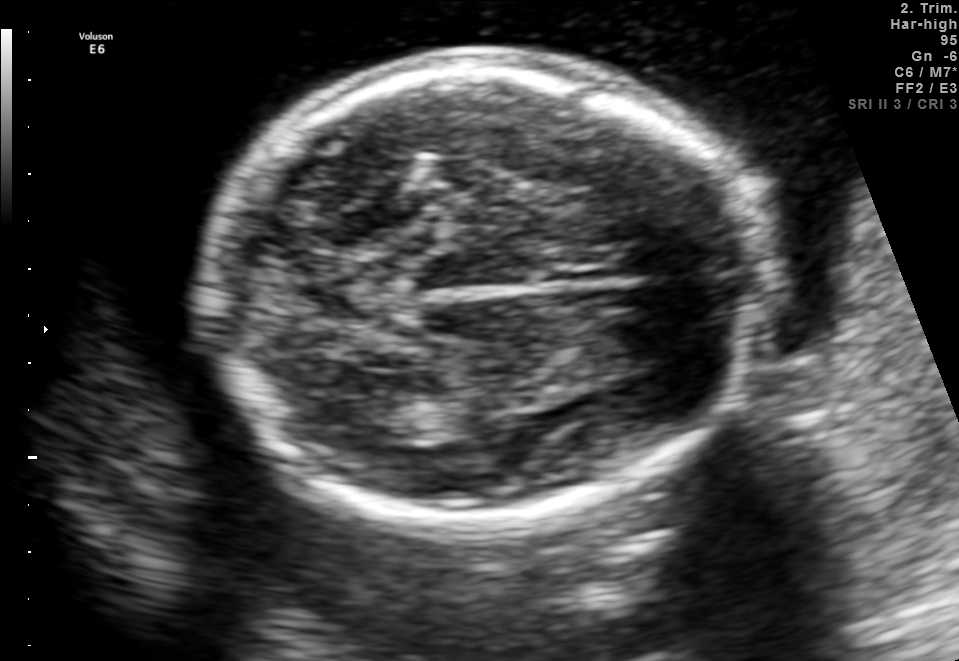
Fetal brain, trans-thalamic plane. Locate the fetal head and, if visible, the cavum septum pellucidum (CSP) and lateral ventricle (LV). Give bounding boxes as [x1,y1,x2,y2].

Head: [207,56,766,517]
Lateral ventricle: [328,395,391,432]